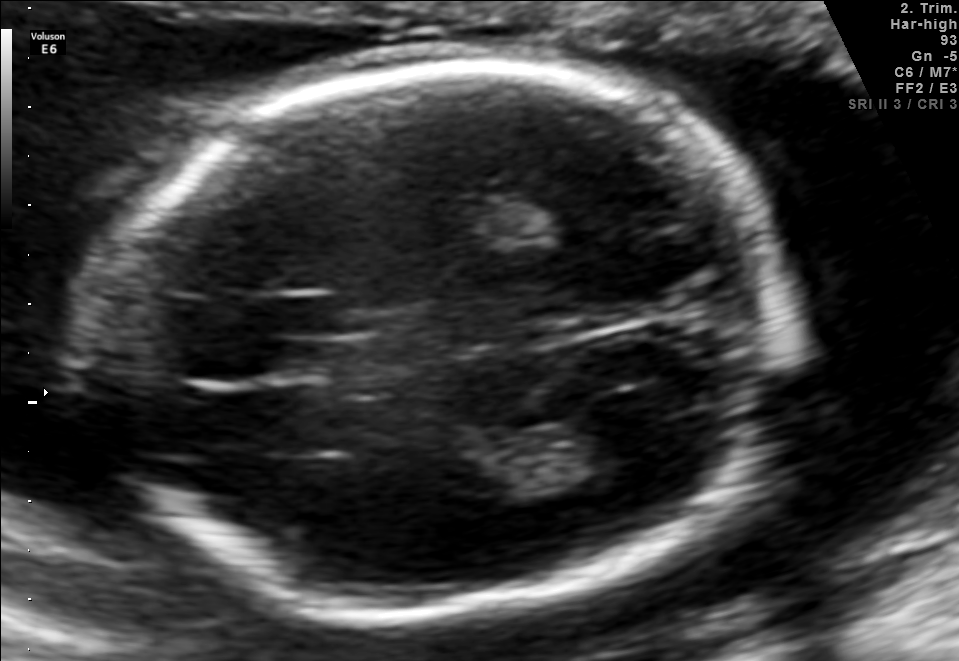
Fetal brain, trans-thalamic plane. Locate the fetal head.

Head: [94,67,785,610]